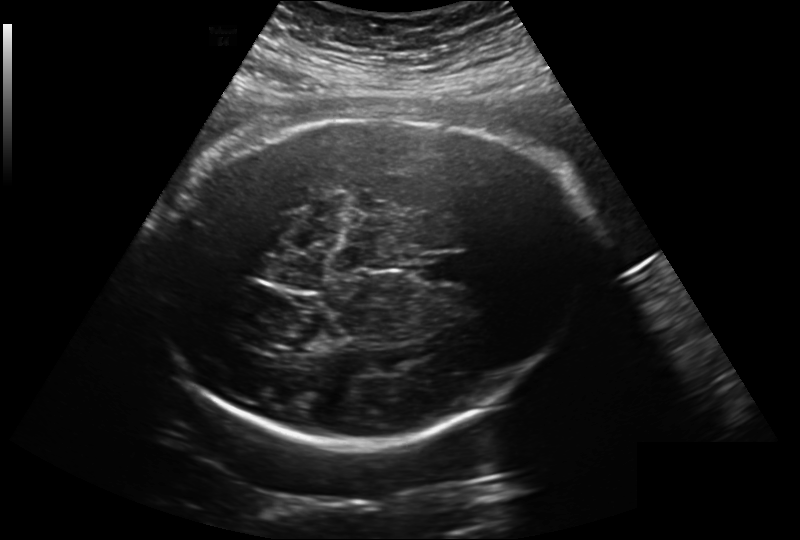
Estimate the fetal head circumference from this 2D ultrasound. Image width: 208.0 mm.

Head circumference: 323.3 mm.